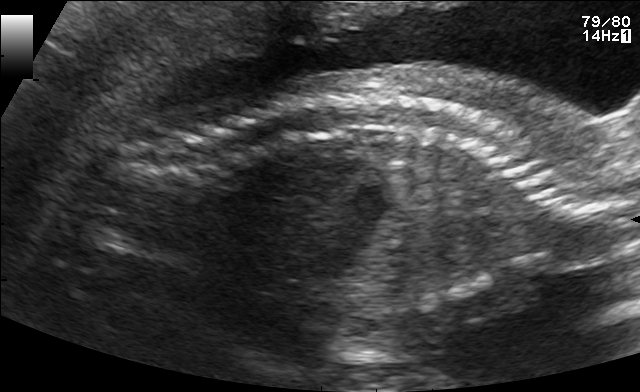
This is a 2D ultrasound frame. Does it show fetal abdomen, fetal brain, fetal femur, fetal thorax, maternal cervix, or other? If it's fetal brain and one of the three standard brain planes (trans-thalamic, trans-cerebellum, trans-ventricular), name which.

Other